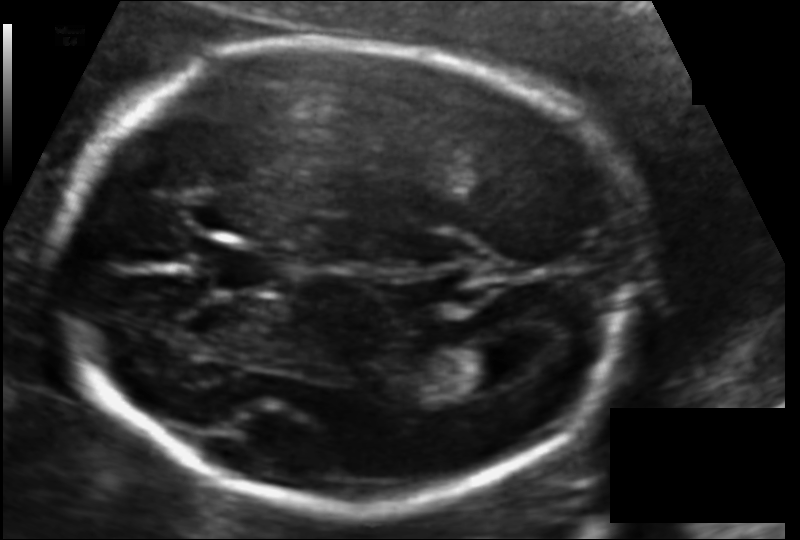
In this fetal head ultrasound, give the bounding box of the cavum septum pellucidum. Image width: 92.7 mm.

[205,241,287,296]